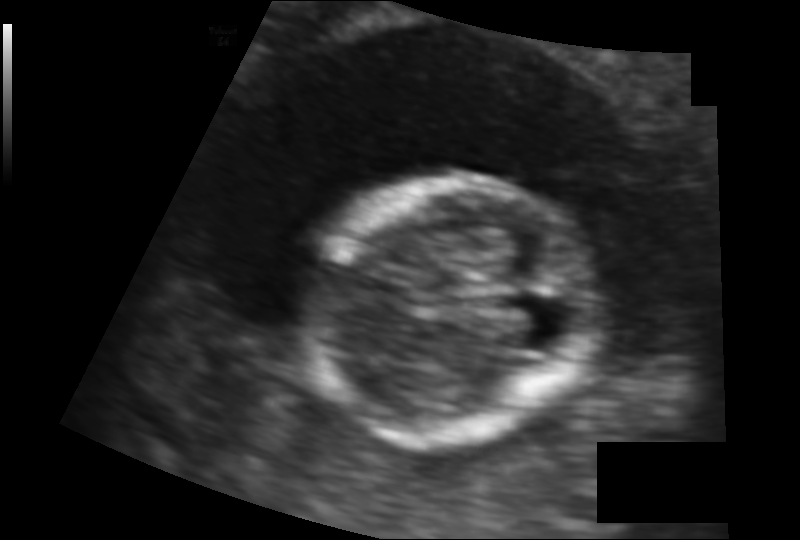
Estimate the fetal head circumference from this 2D ultrasound.

Head circumference: 94.3 mm (image width 82.1 mm).